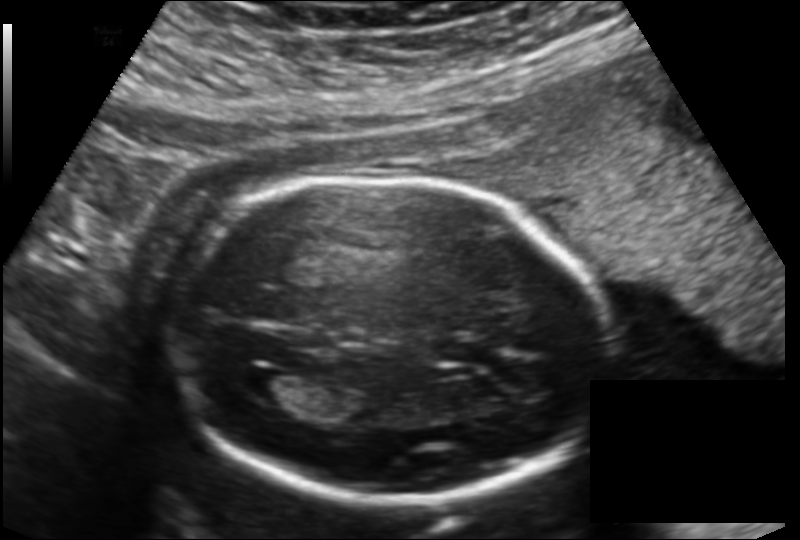
Fetal head ultrasound. Image width: 120.4 mm. Locate the fetal head and, if visible, the cavum septum pellucidum (CSP) and lateral ventricle (LV). Give bounding boxes as [x1,y1,x2,y2].

Head: [164,176,604,502]
CSP: [435,337,488,366]
Lateral ventricle: [232,363,302,409]